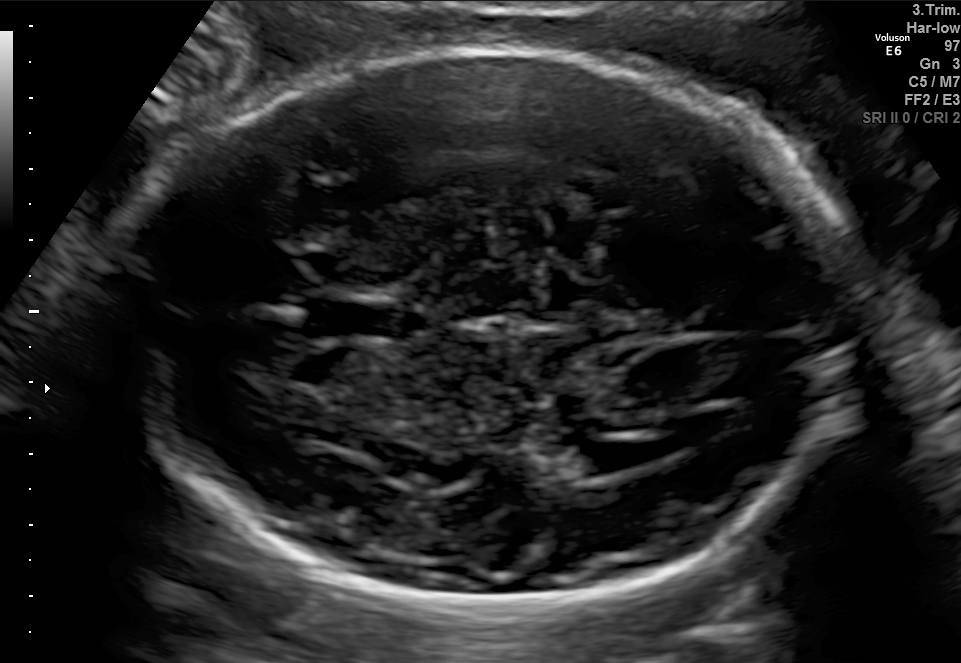
In this fetal brain, trans-ventricular plane, give the bounding box of the cavum septum pellucidum.

[308,297,395,338]